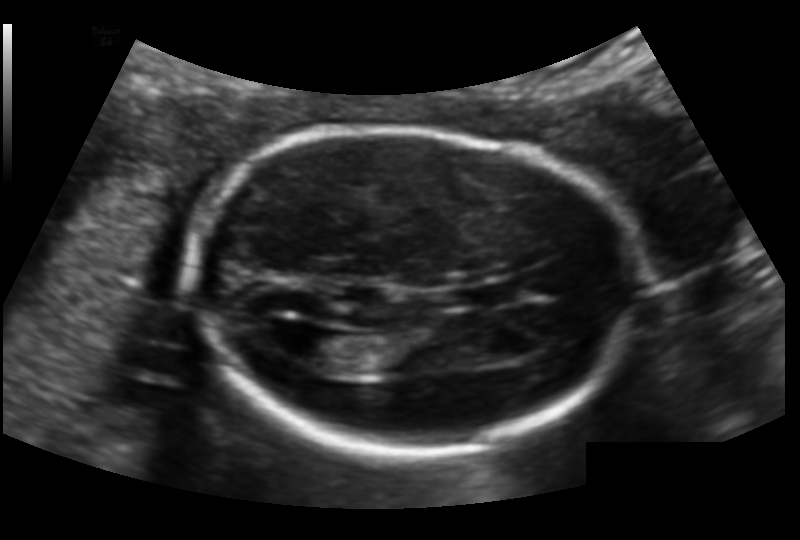
Fetal head ultrasound. Image width: 105.5 mm. Locate the cavum septum pellucidum.

CSP: [468,279,524,310]